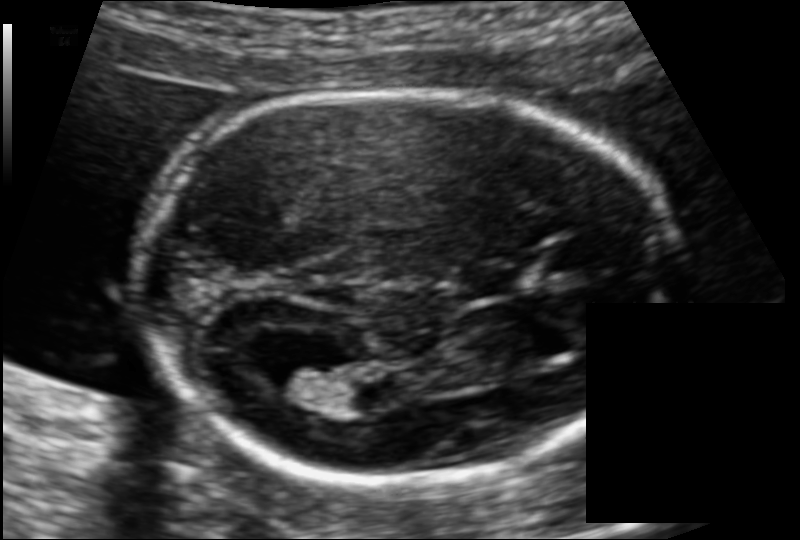
In this fetal head ultrasound, give bounding boxes for the head outline, cavum septum pellucidum (CSP), and lateral ventricle (LV), where visible. Image width: 85.1 mm.

Head: [134,91,677,478]
CSP: [460,260,532,302]
Lateral ventricle: [258,352,344,413]